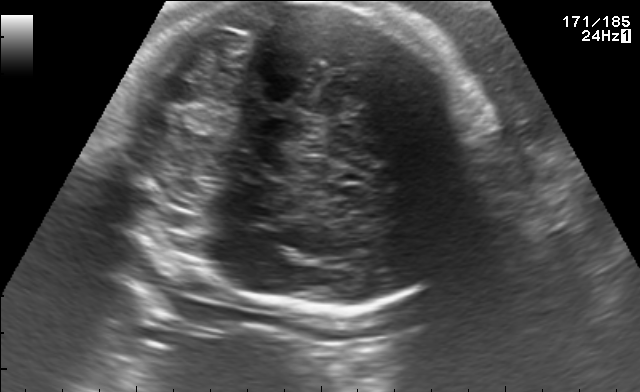
Which standard ultrasound plane is shown: fetal abdomen, fetal brain, fetal femur, fetal thorax, maternal cervix, or other? If it's fetal brain and one of the three standard brain planes (trans-thalamic, trans-cerebellum, trans-ventricular), name which.

Fetal brain (trans-cerebellum plane)